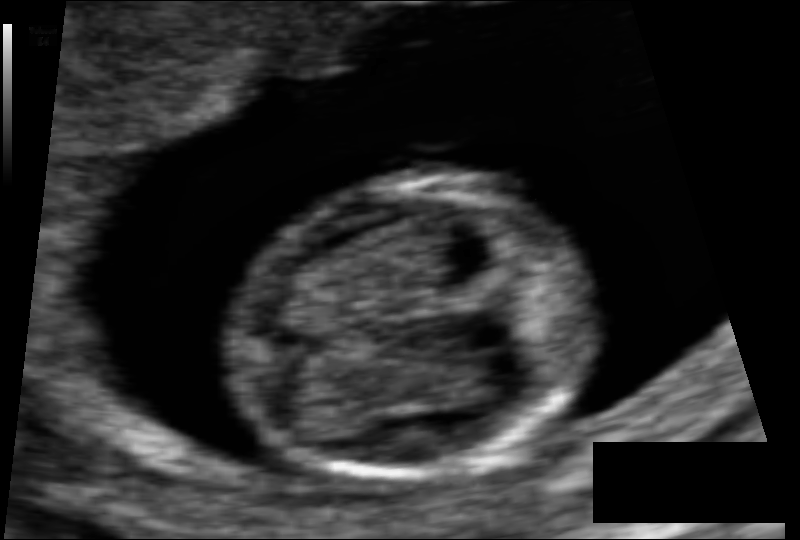
Fetal head ultrasound. Image width: 51.5 mm. Locate the fetal head.

Head: [229,178,598,475]